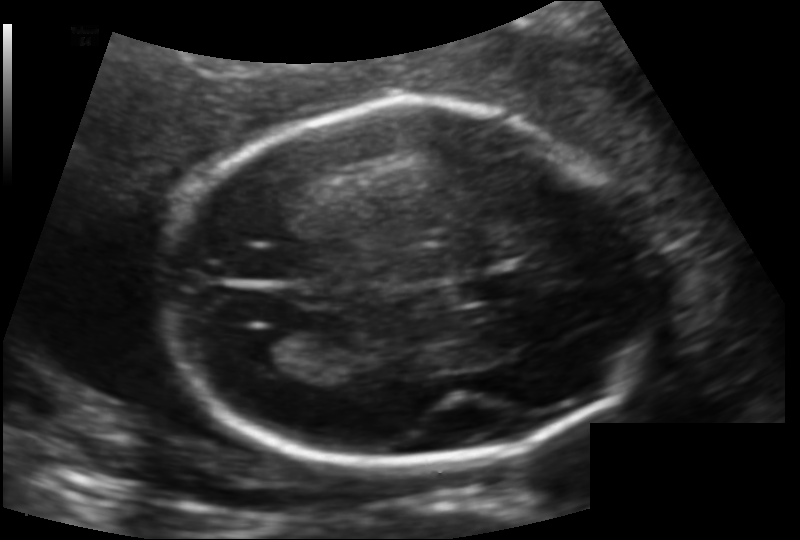
Measure the fetal head circumference shown in this ultrasound image. Image width: 106.2 mm.

Head circumference: 185.7 mm.